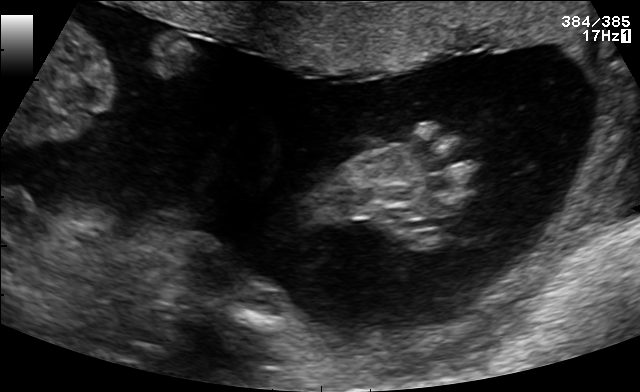
Classify this ultrasound image as one of these — fetal abdomen, fetal brain, fetal femur, fetal thorax, maternal cervix, or other. If it's fetal brain and one of the three standard brain planes (trans-thalamic, trans-cerebellum, trans-ventricular), name which.

Other